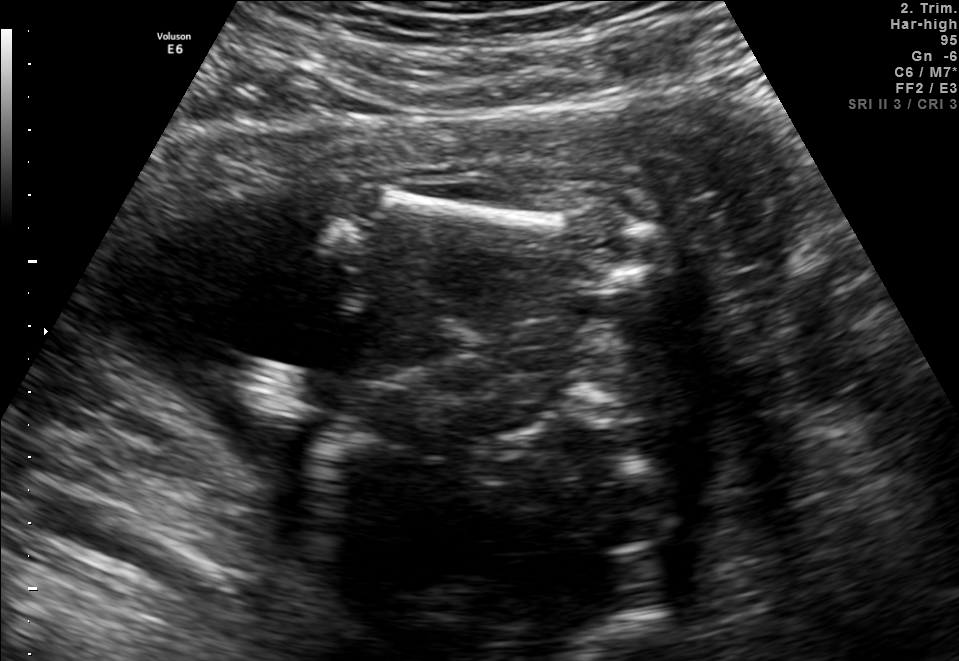
This is a 2D ultrasound frame. Does it show fetal abdomen, fetal brain, fetal femur, fetal thorax, maternal cervix, or other? If it's fetal brain and one of the three standard brain planes (trans-thalamic, trans-cerebellum, trans-ventricular), name which.

Other